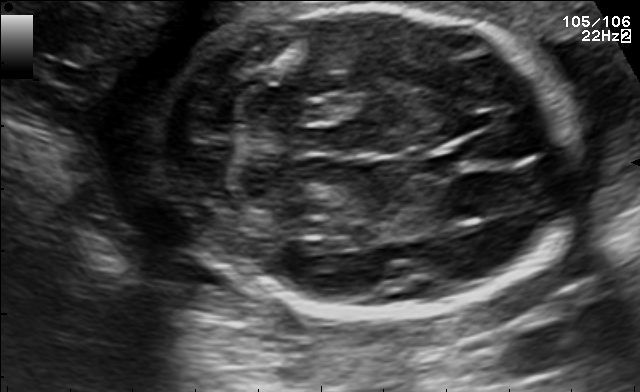
Fetal brain, trans-cerebellum plane. Give [x1,y1,x2,y2] bounding boxes for each visible structure among: fetal head, CSP, LV.

Head: [156,5,579,314]
CSP: [415,142,476,184]